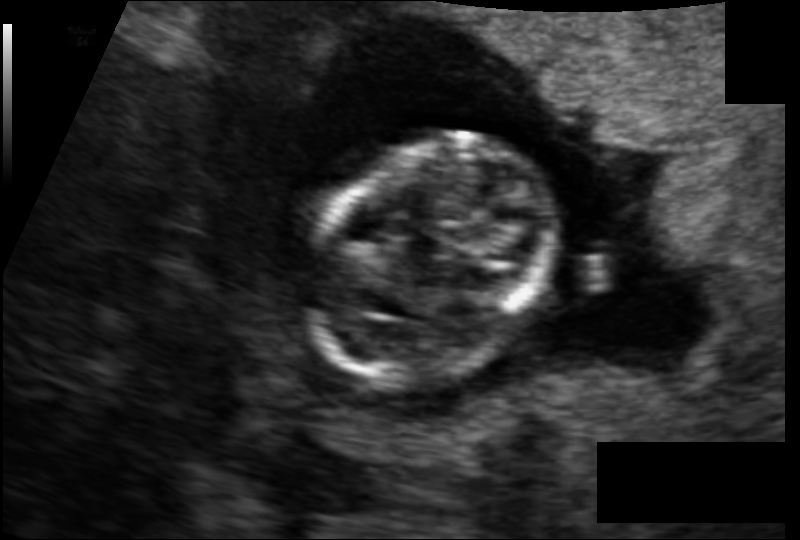
Estimate the fetal head circumference from this 2D ultrasound. Image width: 77.6 mm.

Head circumference: 78.8 mm.